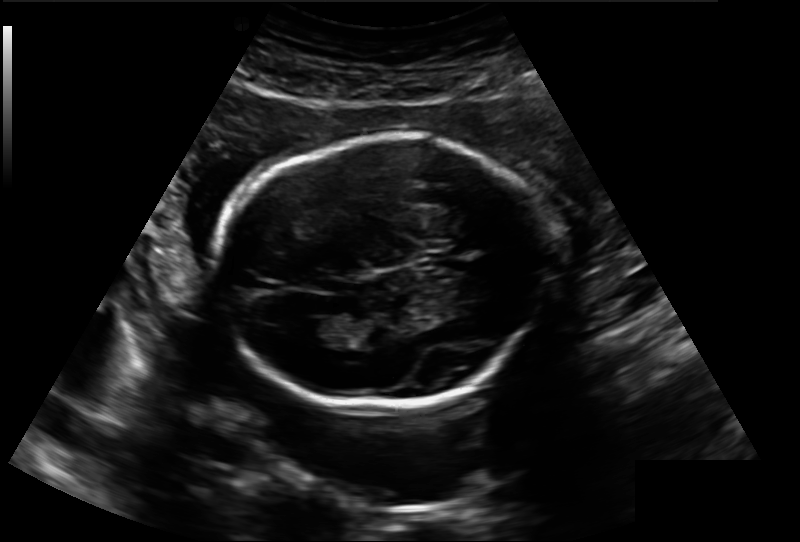
Fetal head ultrasound. Image width: 150.3 mm. Give [x1,y1,x2,y2] bounding boxes for each visible structure among: fetal head, CSP, LV.

Head: [219,135,542,410]
Lateral ventricle: [298,318,341,344]